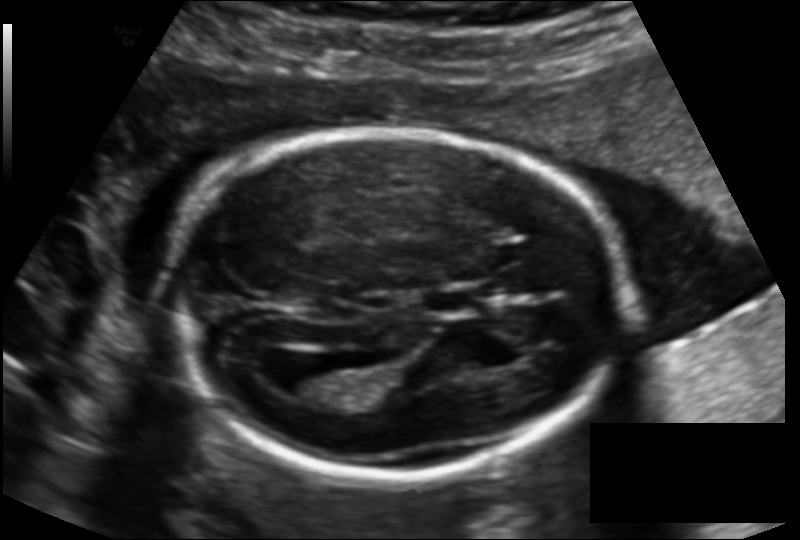
Fetal head ultrasound. Image width: 109.0 mm. Where is the cavum septum pellucidum?

CSP bounding box: [421,287,477,315]